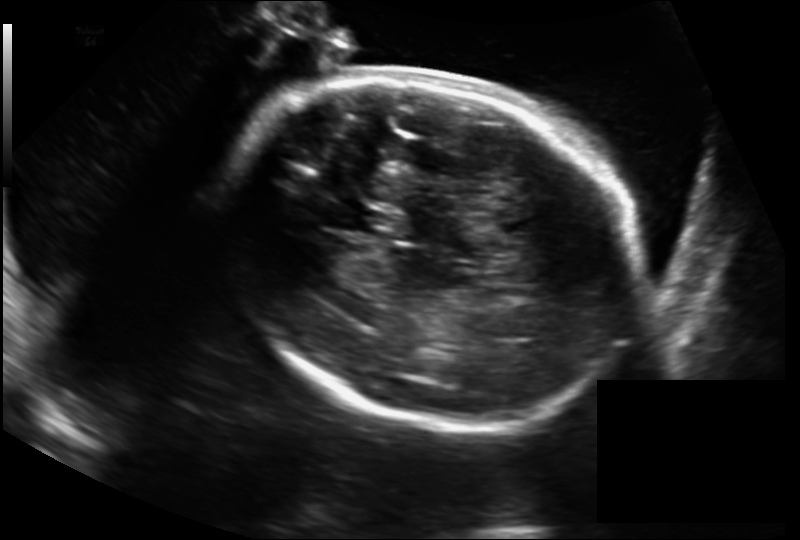
In this fetal head ultrasound, give the bounding box of the fetal head. Image width: 169.0 mm.

[216,78,639,423]